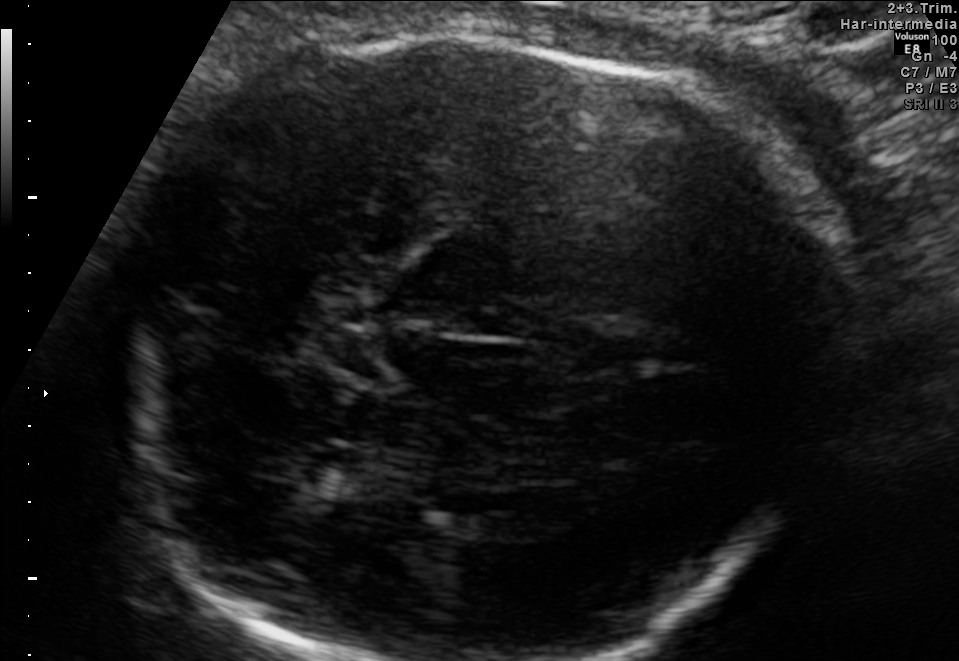
Classify this ultrasound image as one of these — fetal abdomen, fetal brain, fetal femur, fetal thorax, maternal cervix, or other. If it's fetal brain and one of the three standard brain planes (trans-thalamic, trans-cerebellum, trans-ventricular), name which.

Fetal brain (trans-thalamic plane)